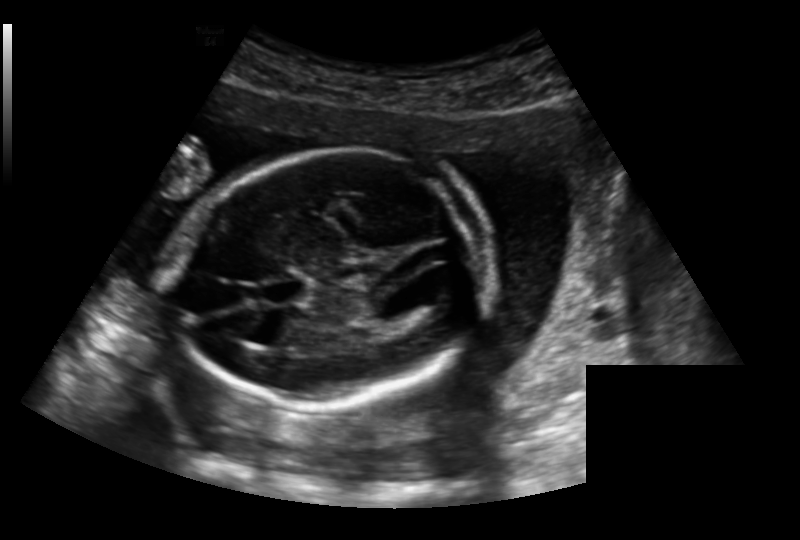
In this fetal head ultrasound, give the bounding box of the fetal head. Image width: 152.5 mm.

[177,149,483,404]